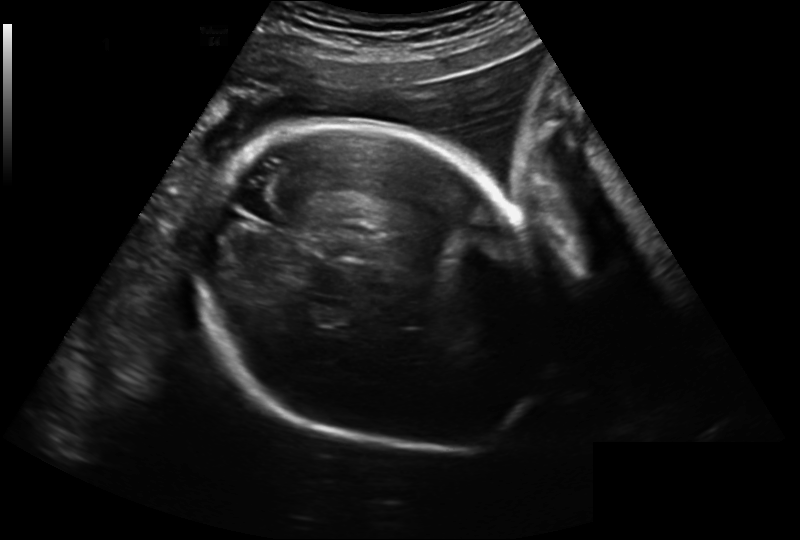
Estimate the fetal head circumference from this 2D ultrasound.

Head circumference: 260.9 mm (image width 192.8 mm).